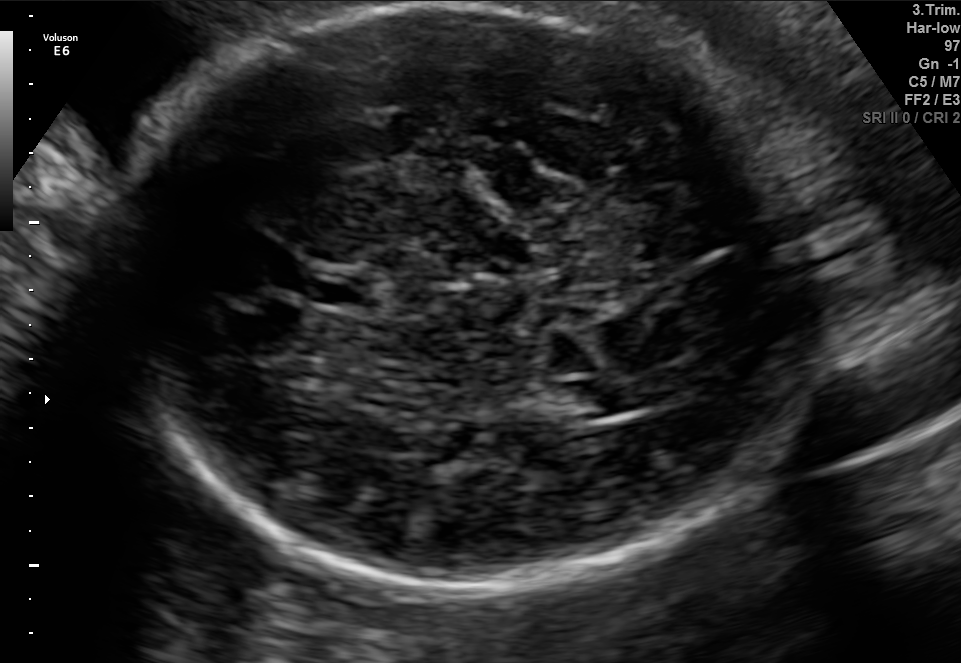
Fetal brain, trans-ventricular plane. Locate the fetal head.

Head: [84,4,845,601]